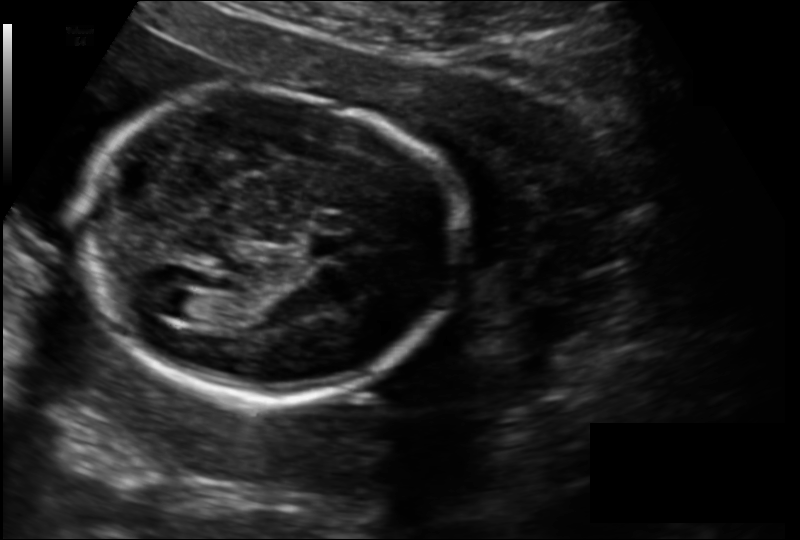
From this fetal ultrasound, estimate the head circumference (image width 119.1 mm).

Head circumference: 169.7 mm.